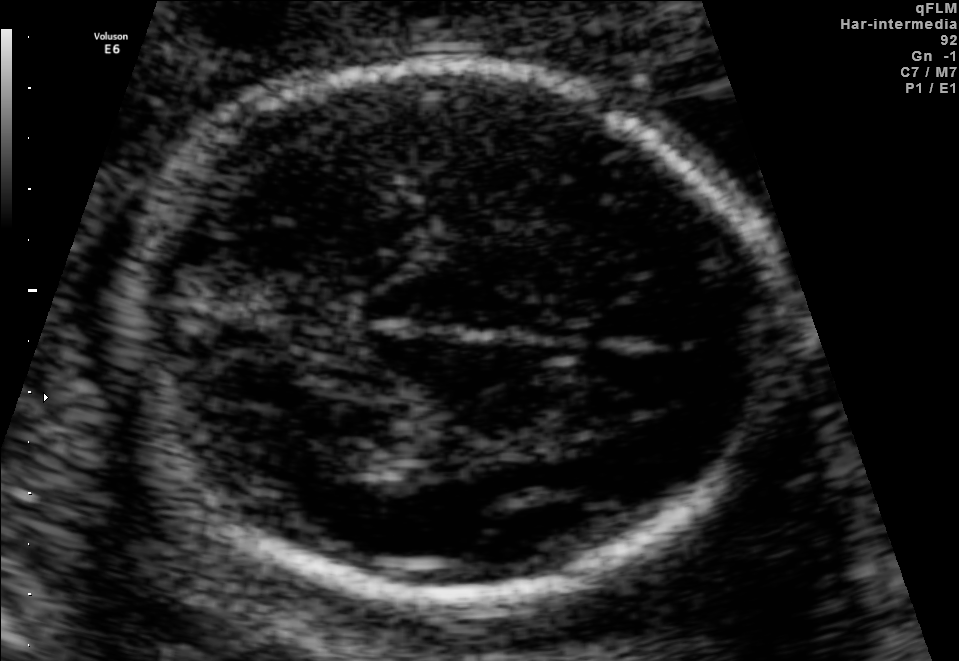
In this fetal brain, trans-thalamic plane, give bounding boxes for the head outline, cavum septum pellucidum (CSP), and lateral ventricle (LV), where visible.

Head: [130,63,789,596]